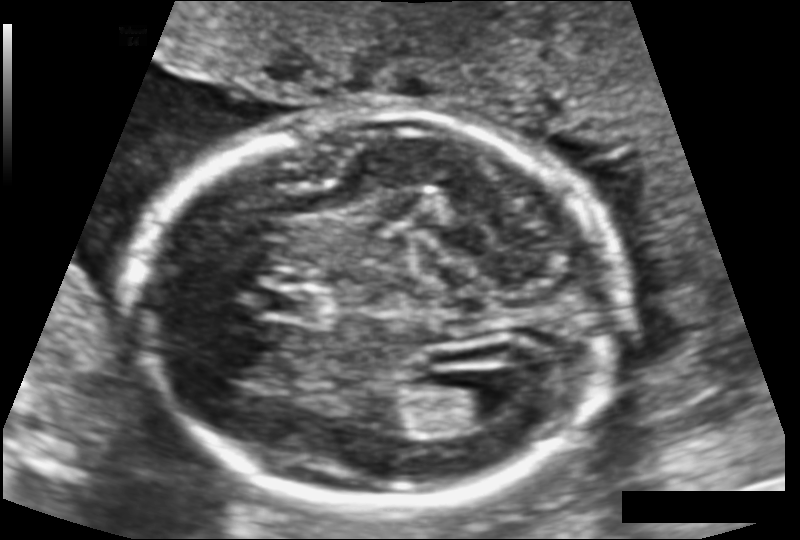
Fetal head ultrasound. Image width: 99.5 mm. Locate the fetal head.

Head: [136,112,622,511]